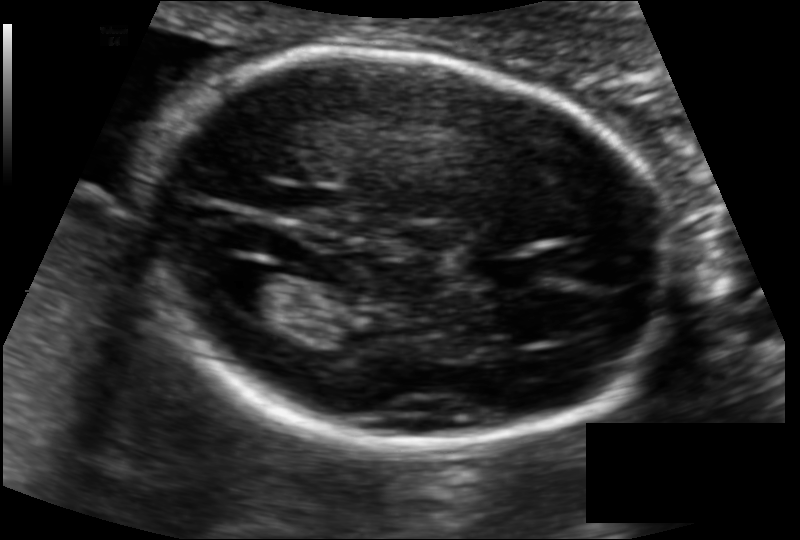
Estimate the fetal head circumference from this 2D ultrasound. Image width: 88.0 mm.

Head circumference: 165.7 mm.